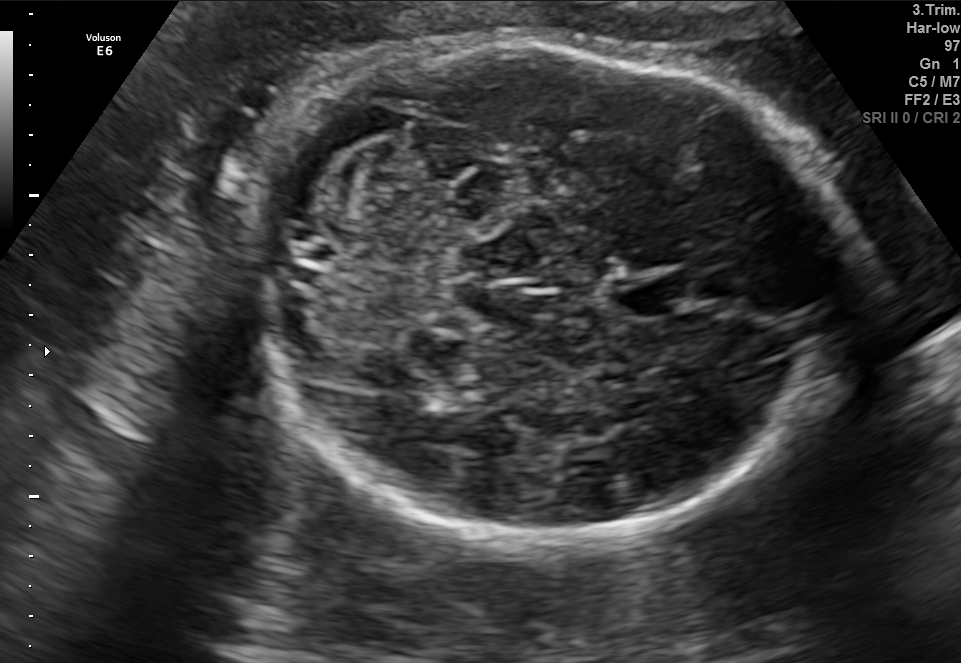
In this fetal brain, trans-cerebellum plane, give the bounding box of the fetal head.

[250,42,848,543]